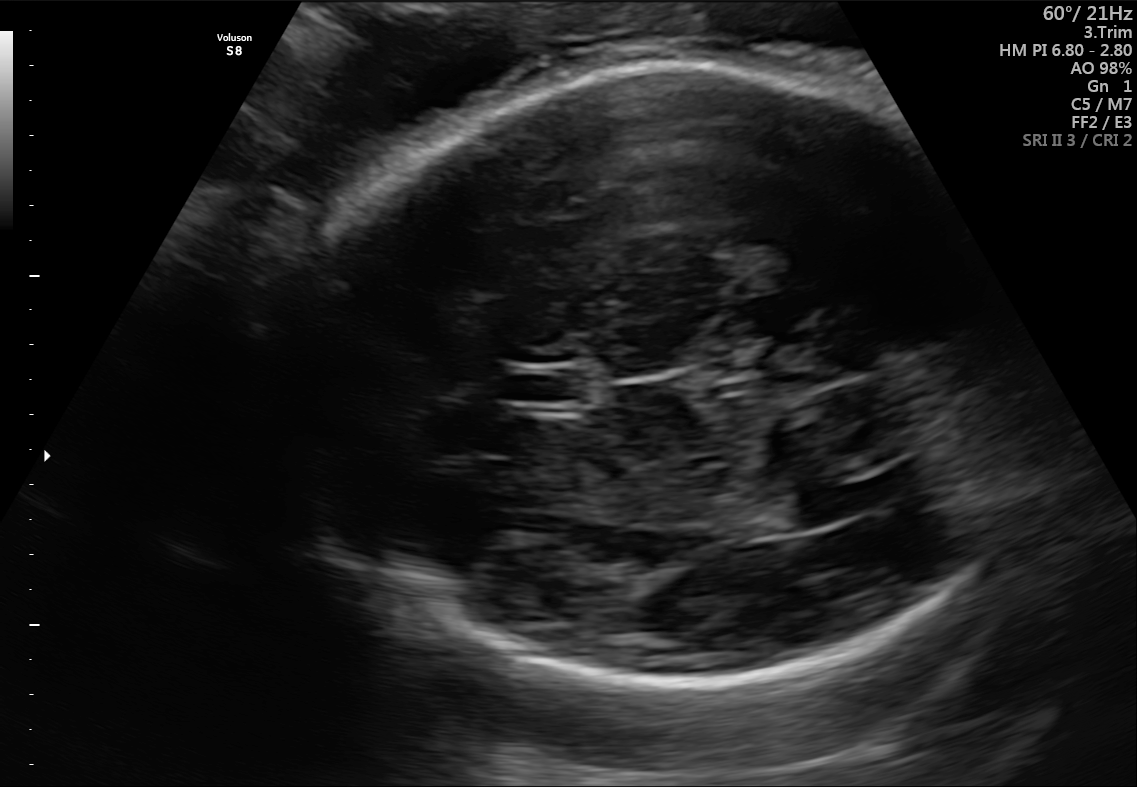
Fetal brain, trans-thalamic plane. Where is the lateral ventricle?

Lateral ventricle bounding box: [766,472,877,536]